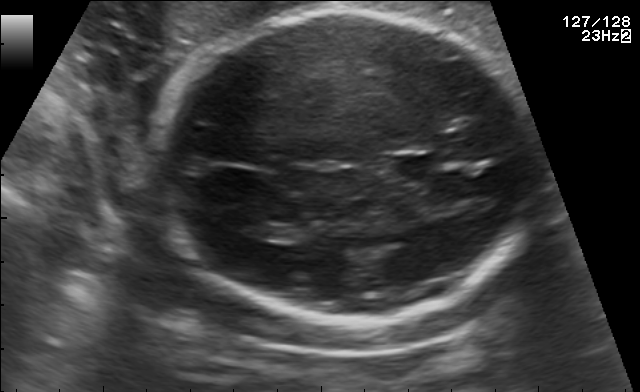
Fetal brain, trans-thalamic plane. Locate the fetal head and, if visible, the cavum septum pellucidum (CSP) and lateral ventricle (LV). Give bounding boxes as [x1,y1,x2,y2].

Head: [157,12,543,325]
CSP: [386,155,432,179]
Lateral ventricle: [236,217,282,242]